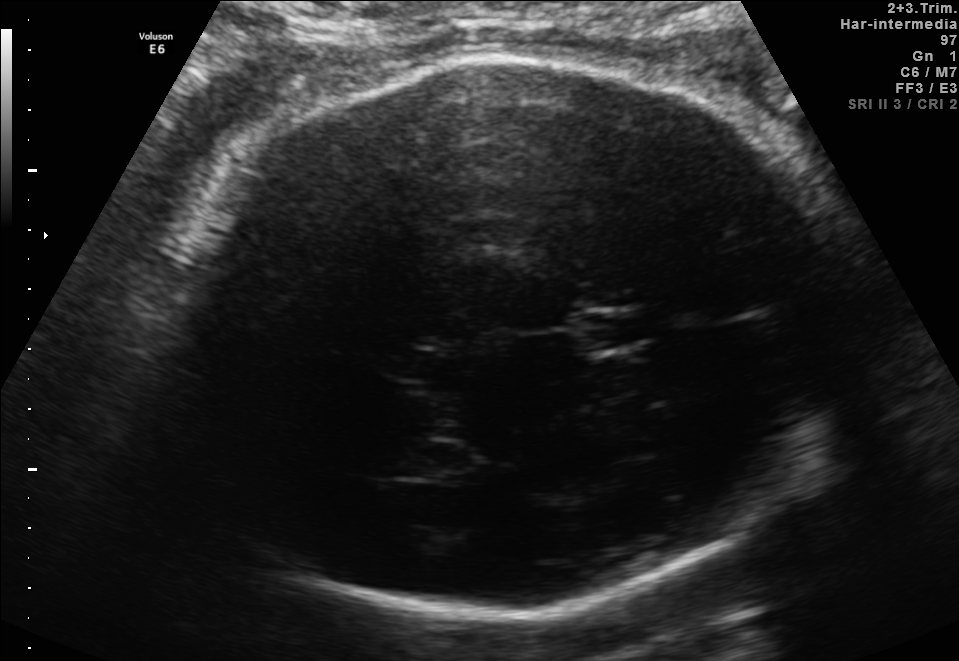
Fetal brain, trans-thalamic plane. Locate the fetal head.

Head: [154,55,851,612]